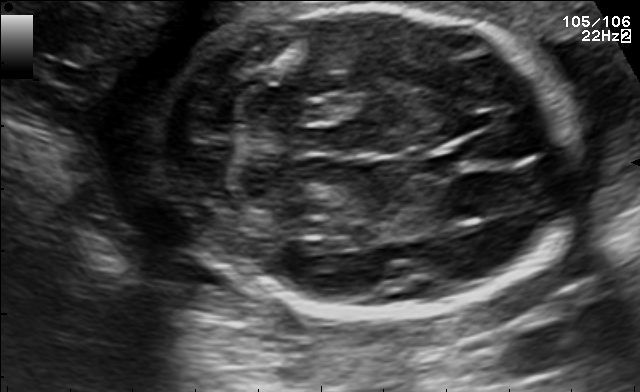
This is a 2D ultrasound frame. Does it show fetal abdomen, fetal brain, fetal femur, fetal thorax, maternal cervix, or other? If it's fetal brain and one of the three standard brain planes (trans-thalamic, trans-cerebellum, trans-ventricular), name which.

Fetal brain (trans-cerebellum plane)